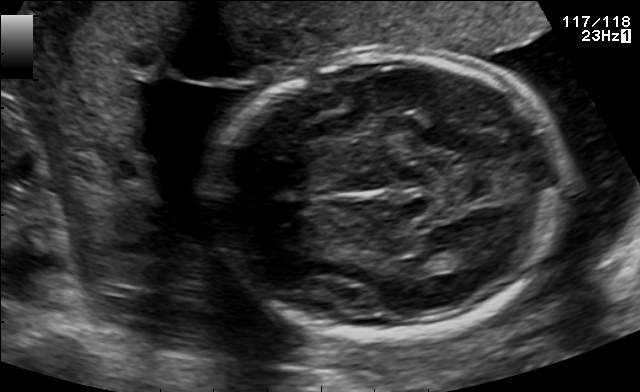
Fetal brain, trans-thalamic plane. Where is the fetal head?

Head bounding box: [208,55,570,334]